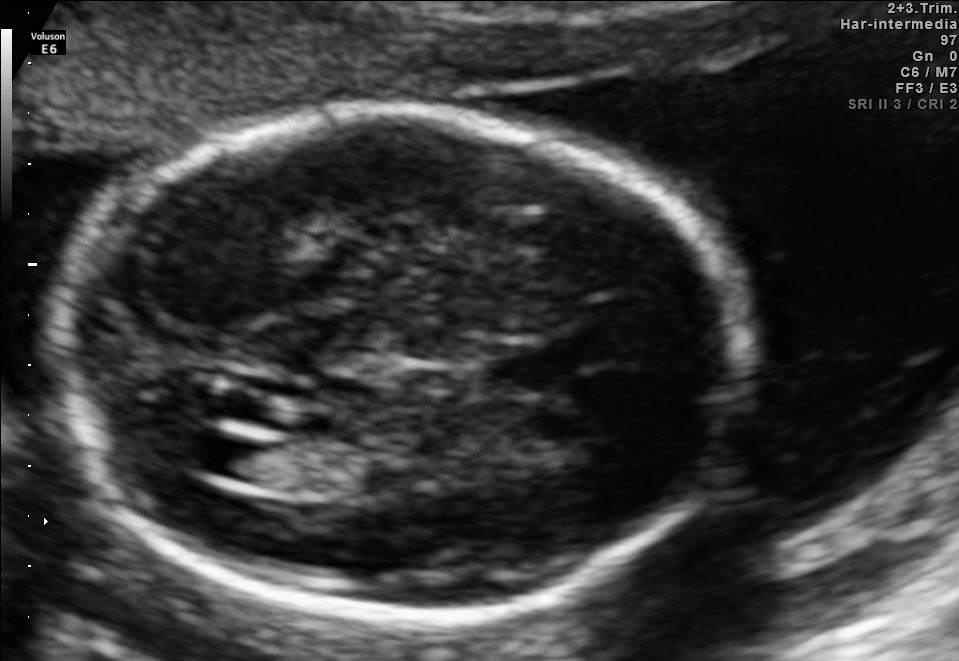
In this fetal brain, trans-ventricular plane, give the bounding box of the fetal head.

[44,101,771,632]